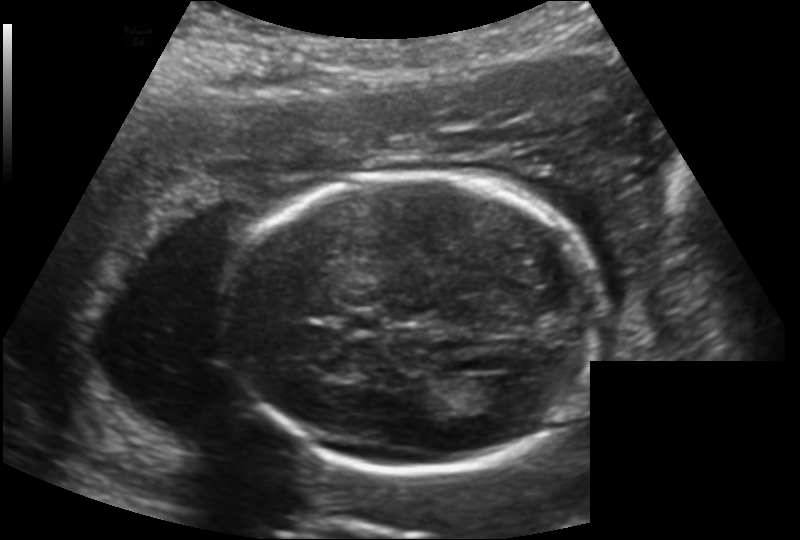
In this fetal head ultrasound, give the bounding box of the lateral ventricle. Image width: 135.0 mm.

[467,377,524,415]